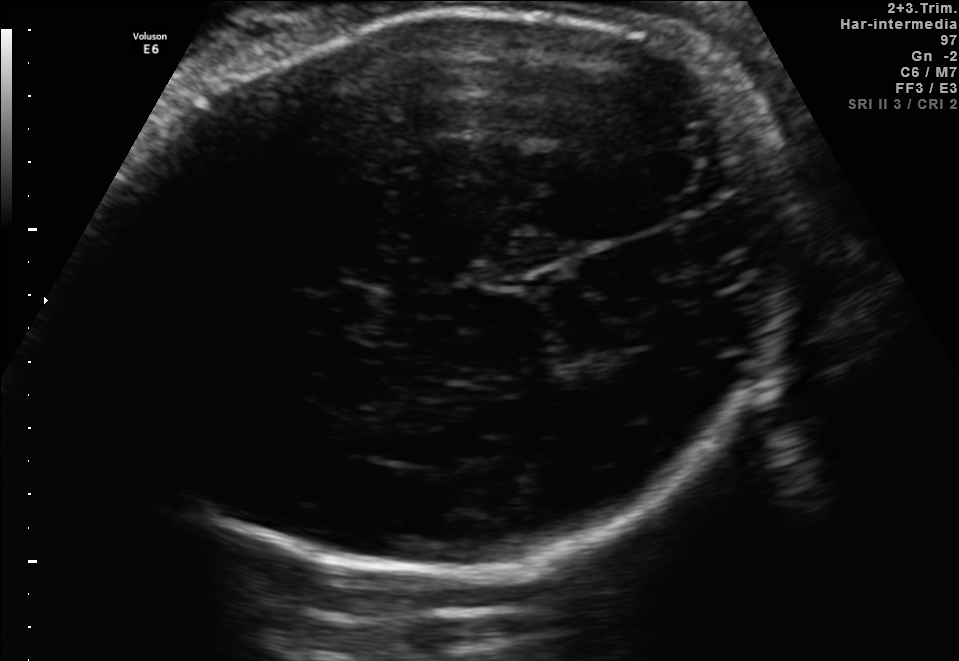
Fetal brain, trans-thalamic plane. Give [x1,y1,x2,y2] bounding boxes for each visible structure among: fetal head, CSP, LV.

Head: [98,6,797,571]